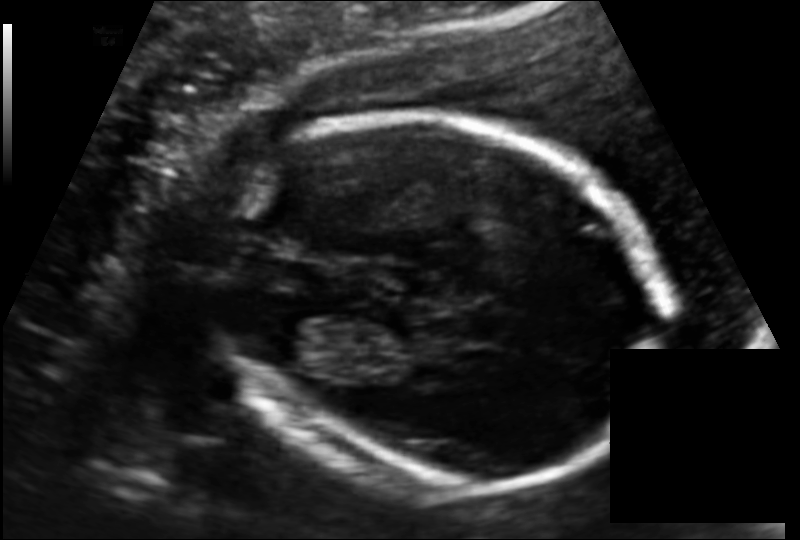
Fetal head ultrasound. Image width: 103.9 mm. Give [x1,y1,x2,y2] bounding boxes for each visible structure among: fetal head, CSP, LV.

Head: [209,114,667,492]